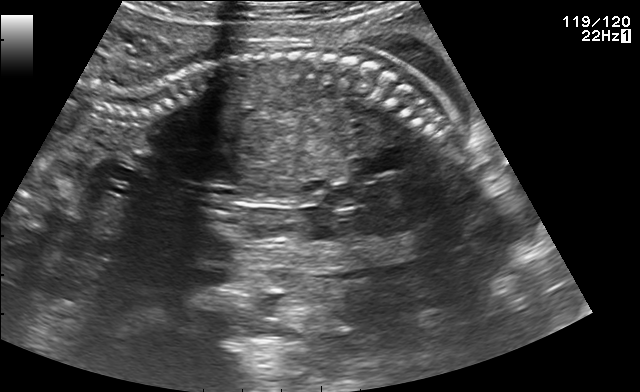
This is a 2D ultrasound frame. Does it show fetal abdomen, fetal brain, fetal femur, fetal thorax, maternal cervix, or other? If it's fetal brain and one of the three standard brain planes (trans-thalamic, trans-cerebellum, trans-ventricular), name which.

Other